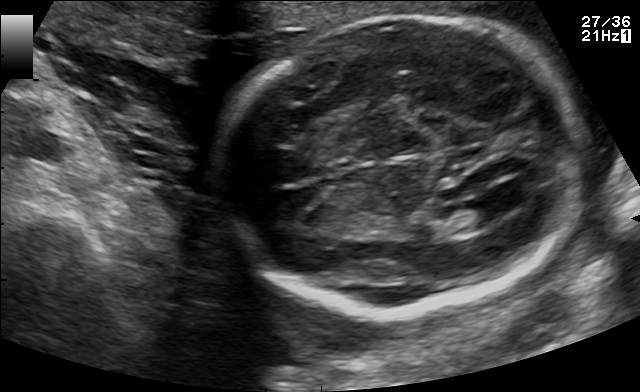
Classify this ultrasound image as one of these — fetal abdomen, fetal brain, fetal femur, fetal thorax, maternal cervix, or other. If it's fetal brain and one of the three standard brain planes (trans-thalamic, trans-cerebellum, trans-ventricular), name which.

Fetal brain (trans-ventricular plane)